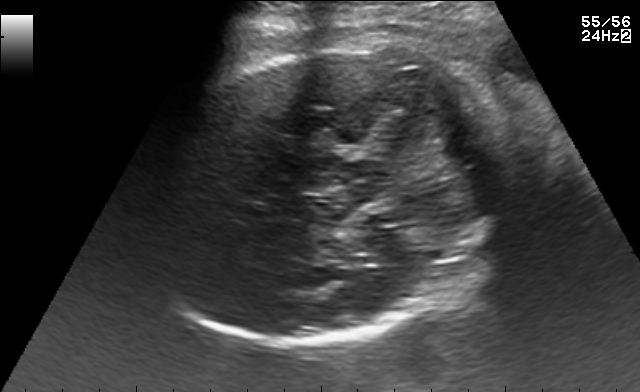
In this fetal brain, trans-cerebellum plane, give the bounding box of the fetal head.

[153,46,499,344]